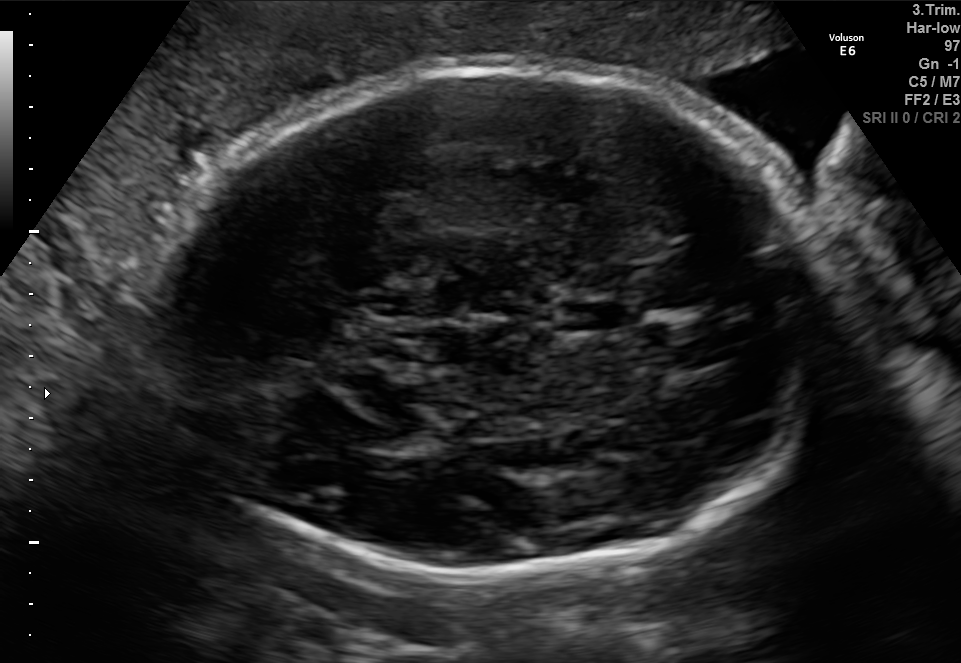
Fetal brain, trans-thalamic plane. Give [x1,y1,x2,y2] bounding boxes for each visible structure among: fetal head, CSP, LV.

Head: [154,60,827,575]
CSP: [555,300,625,332]